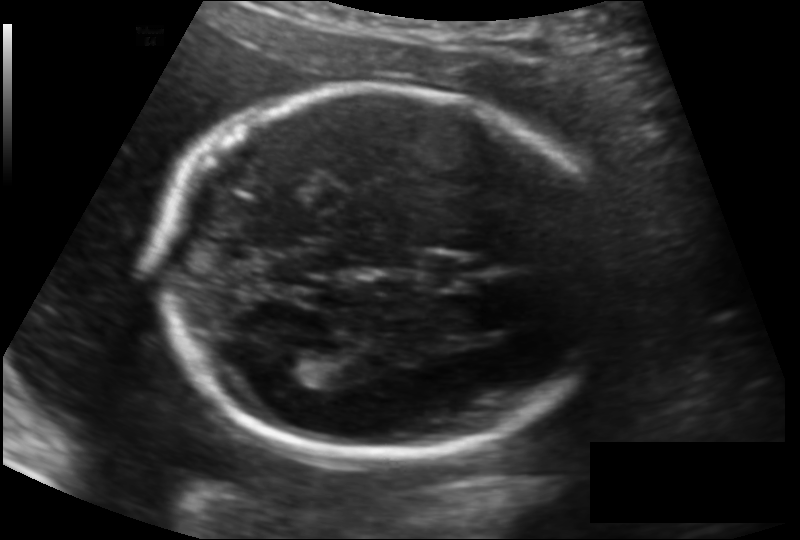
In this fetal head ultrasound, give the bounding box of the lateral ventricle. Image width: 107.5 mm.

[270,345,335,390]